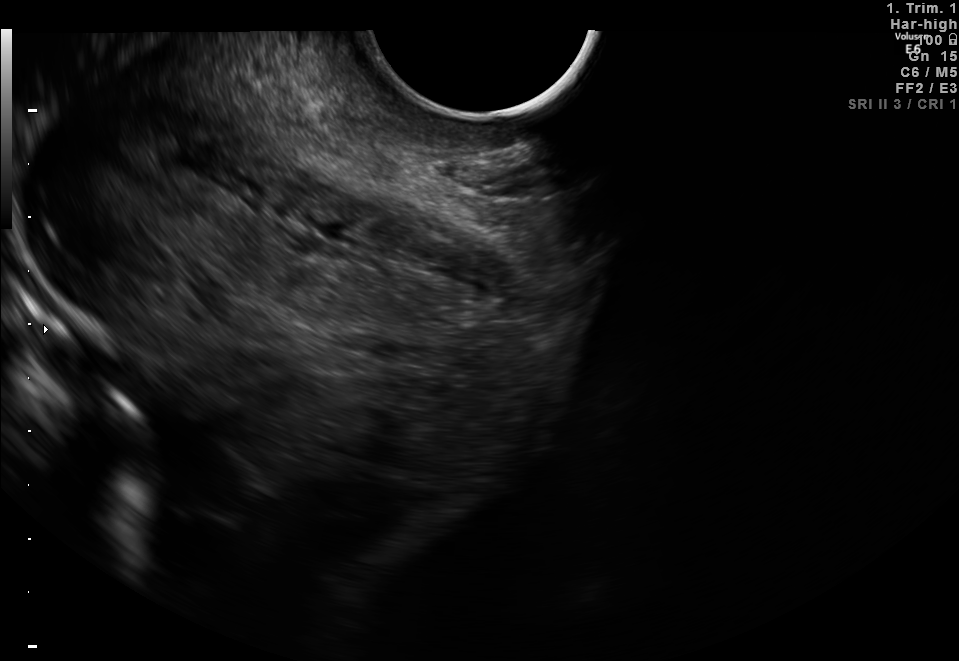
Classify this ultrasound image as one of these — fetal abdomen, fetal brain, fetal femur, fetal thorax, maternal cervix, or other. If it's fetal brain and one of the three standard brain planes (trans-thalamic, trans-cerebellum, trans-ventricular), name which.

Maternal cervix